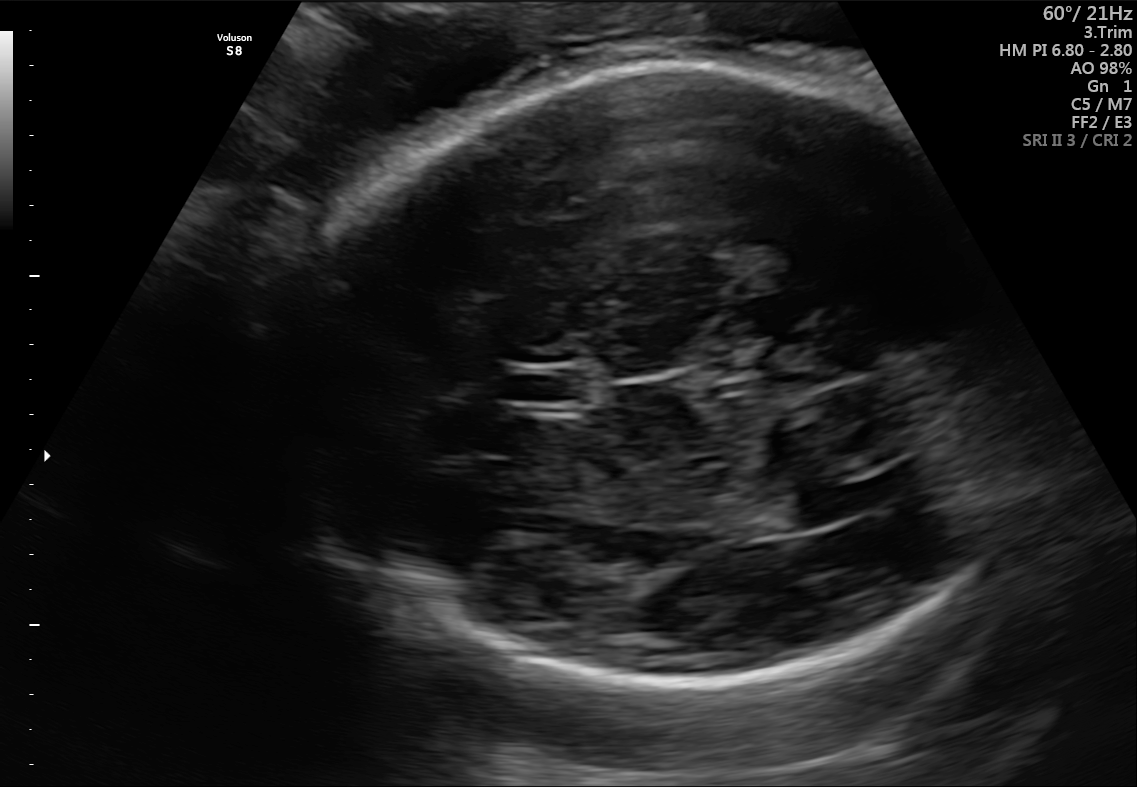
In this fetal brain, trans-thalamic plane, give bounding boxes for the head outline, cavum septum pellucidum (CSP), and lateral ventricle (LV), where visible.

Head: [256,63,1016,686]
CSP: [507,369,589,402]
Lateral ventricle: [766,472,877,536]